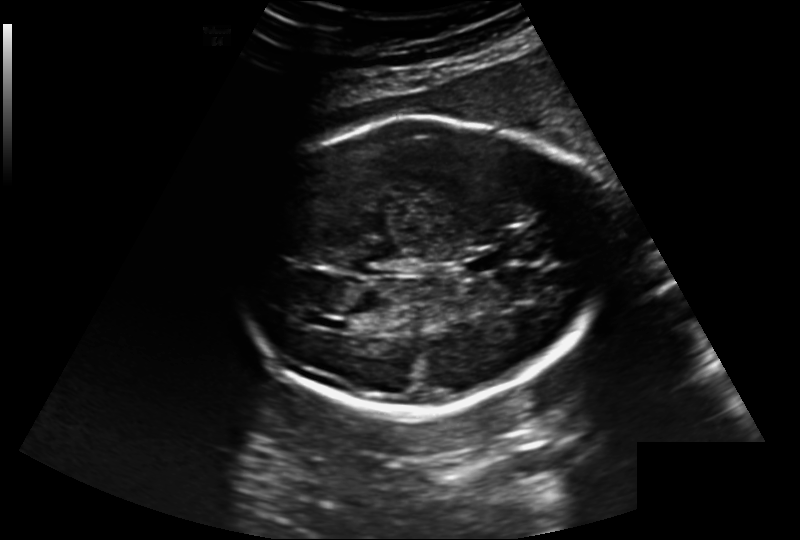
Estimate the fetal head circumference from this 2D ultrasound.

Head circumference: 241.7 mm (image width 175.6 mm).